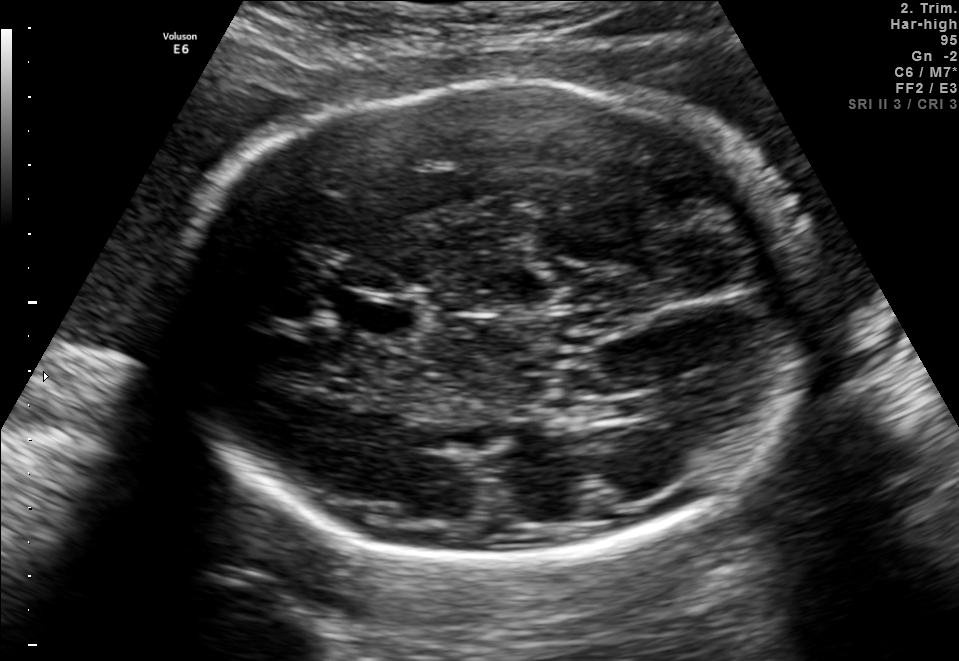
Fetal brain, trans-thalamic plane. Where is the lateral ventricle?

Lateral ventricle bounding box: [613,389,663,423]